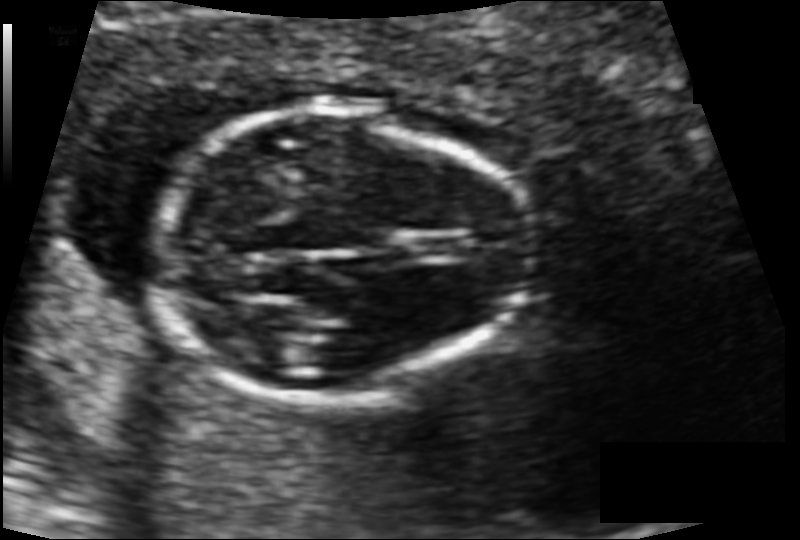
From this fetal ultrasound, estimate the head circumference (image width 71.4 mm).

Head circumference: 96.1 mm.